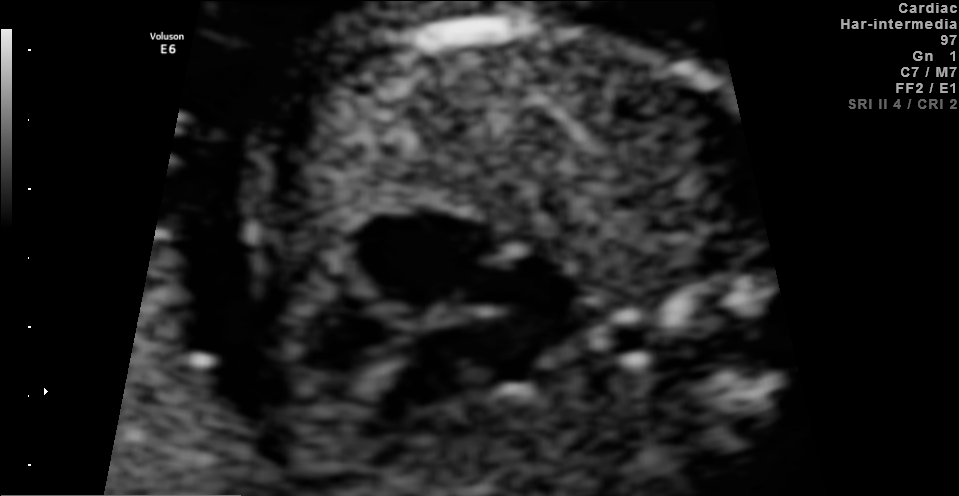
Classify this ultrasound image as one of these — fetal abdomen, fetal brain, fetal femur, fetal thorax, maternal cervix, or other. If it's fetal brain and one of the three standard brain planes (trans-thalamic, trans-cerebellum, trans-ventricular), name which.

Fetal thorax